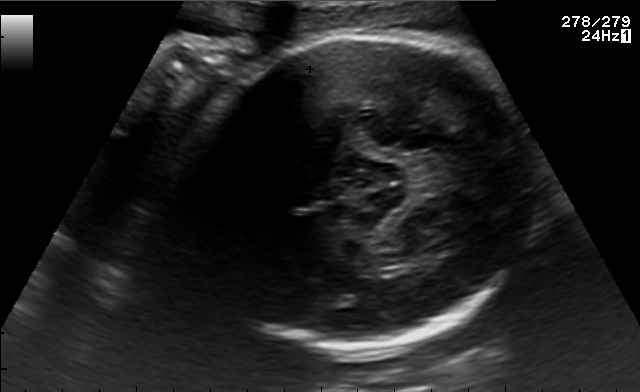
Fetal brain, trans-thalamic plane. Locate the fetal head and, if visible, the cavum septum pellucidum (CSP) and lateral ventricle (LV). Give bounding boxes as [x1,y1,x2,y2].

Head: [182,35,541,351]